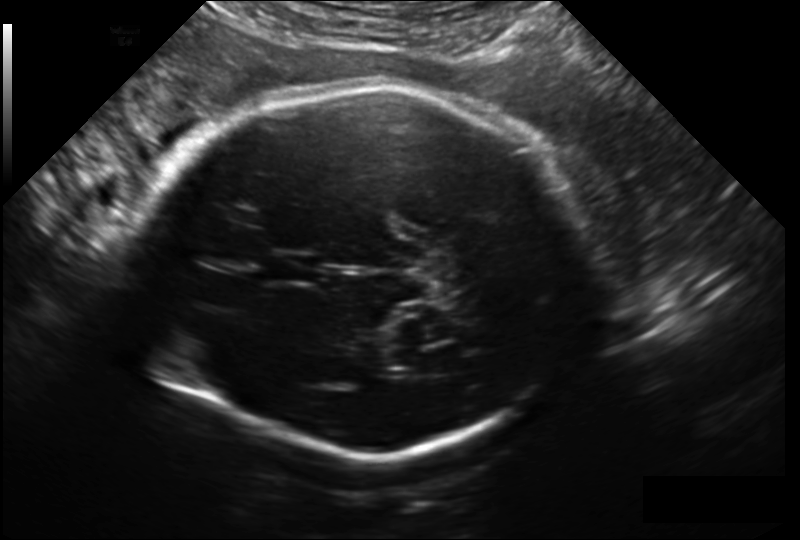
Measure the fetal head circumference shown in this ultrasound image. Image width: 167.2 mm.

Head circumference: 283.0 mm.